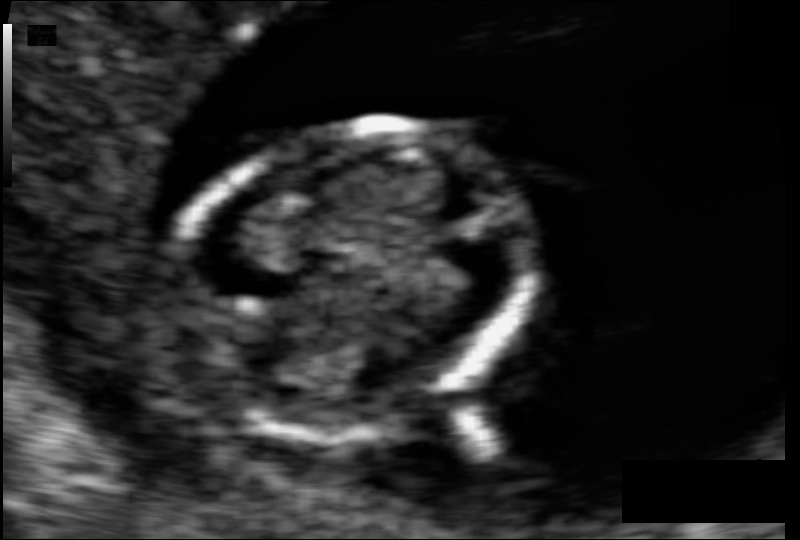
Estimate the fetal head circumference from this 2D ultrasound.

Head circumference: 77.2 mm (image width 54.9 mm).